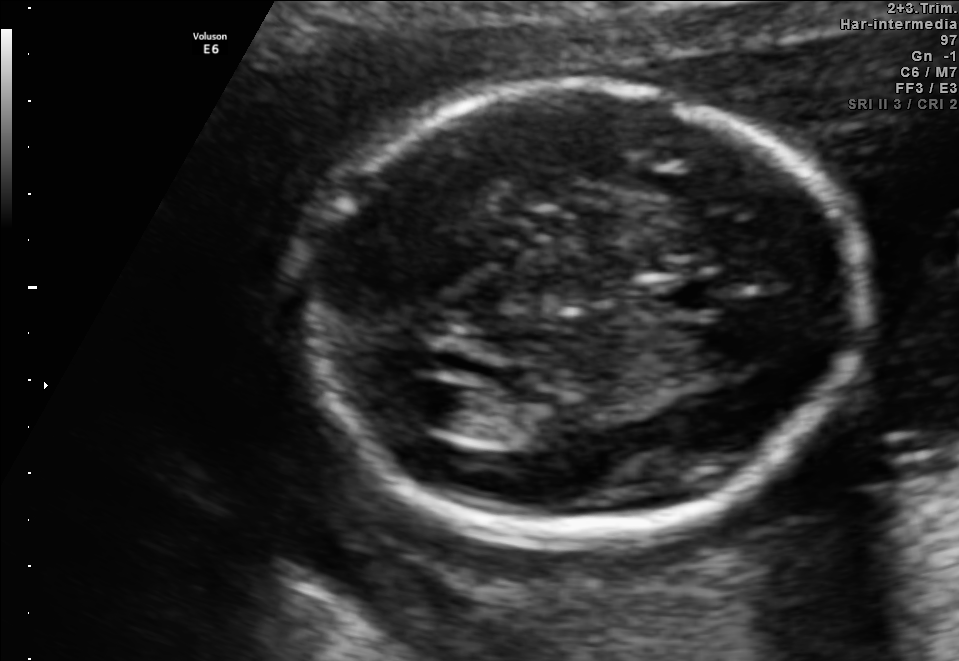
In this fetal brain, trans-ventricular plane, give the bounding box of the lateral ventricle.

[383,368,476,436]